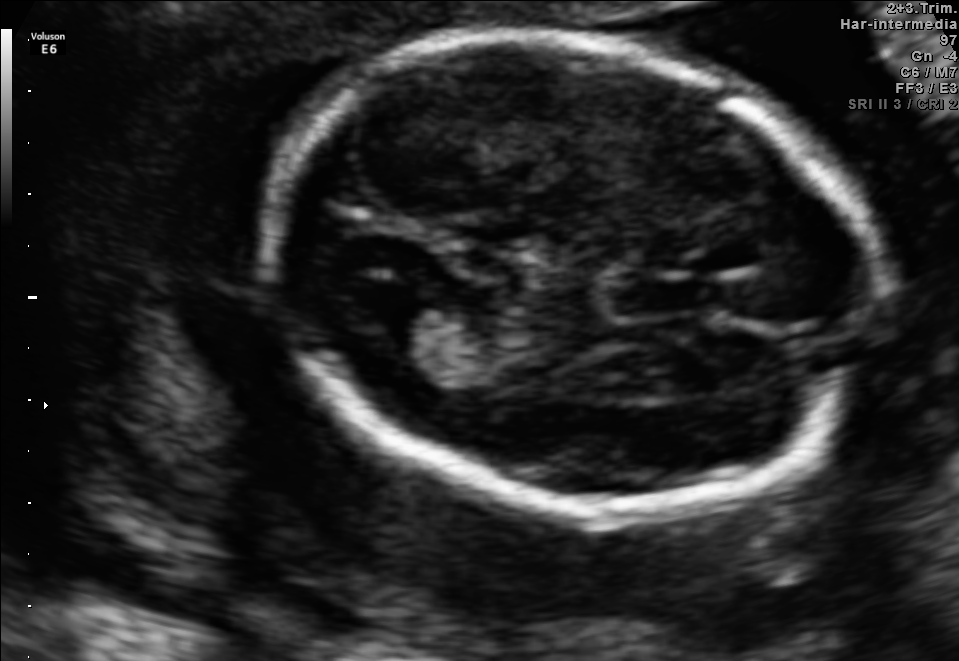
This is a 2D ultrasound frame. Does it show fetal abdomen, fetal brain, fetal femur, fetal thorax, maternal cervix, or other? If it's fetal brain and one of the three standard brain planes (trans-thalamic, trans-cerebellum, trans-ventricular), name which.

Fetal brain (trans-ventricular plane)